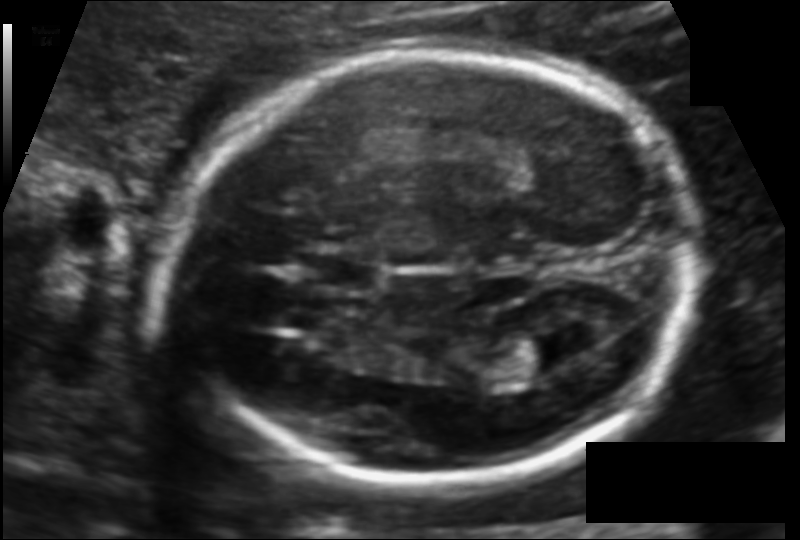
Fetal head ultrasound. Image width: 90.0 mm. Where is the cavum septum pellucidum?

CSP bounding box: [298,250,386,294]